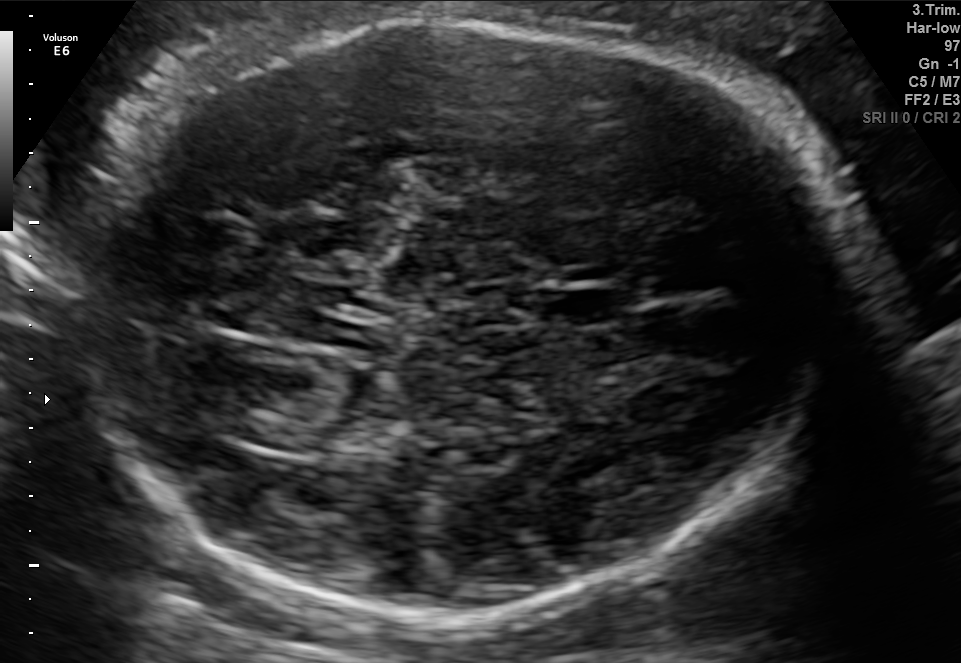
In this fetal brain, trans-thalamic plane, give the bounding box of the lateral ventricle.

[232,405,322,456]